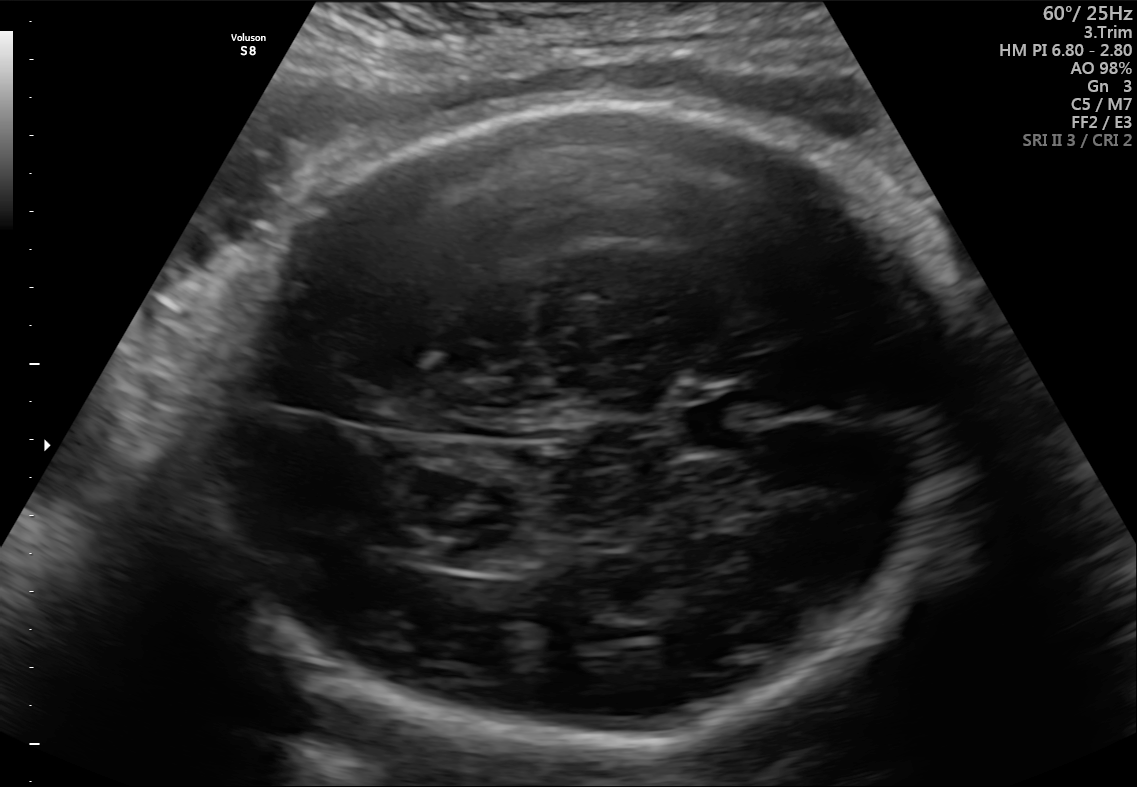
Fetal brain, trans-thalamic plane. Where is the lateral ventricle?

Lateral ventricle bounding box: [426,540,515,575]